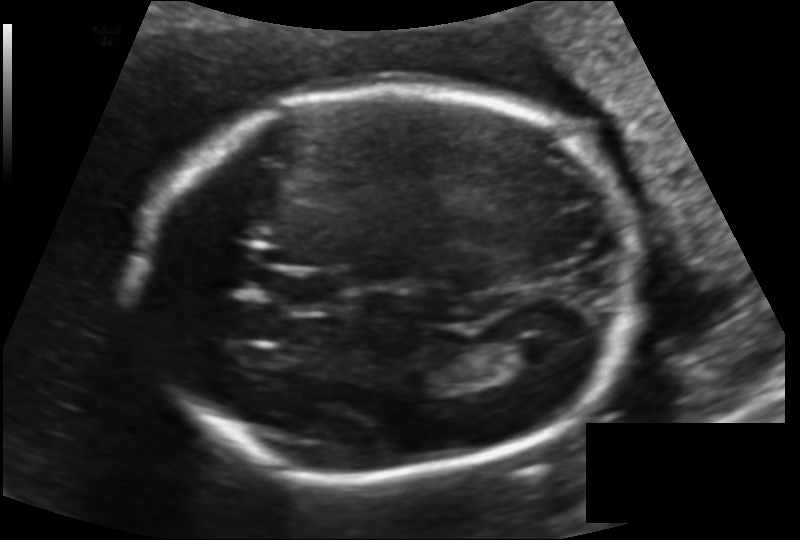
Fetal head ultrasound. Image width: 115.0 mm. Give [x1,y1,x2,y2] bounding boxes for each visible structure among: fetal head, CSP, LV.

Head: [142,88,642,473]
CSP: [270,270,347,313]
Lateral ventricle: [501,330,560,373]